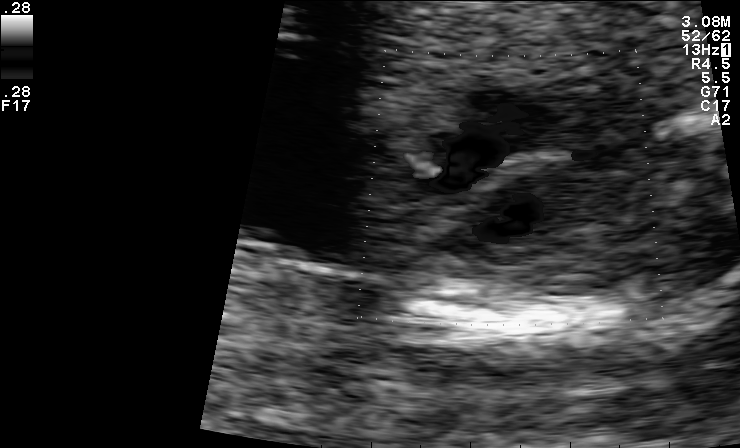
Identify the standard plane in this ultrasound image: fetal abdomen, fetal brain, fetal femur, fetal thorax, maternal cervix, or other. If it's fetal brain and one of the three standard brain planes (trans-thalamic, trans-cerebellum, trans-ventricular), name which.

Other